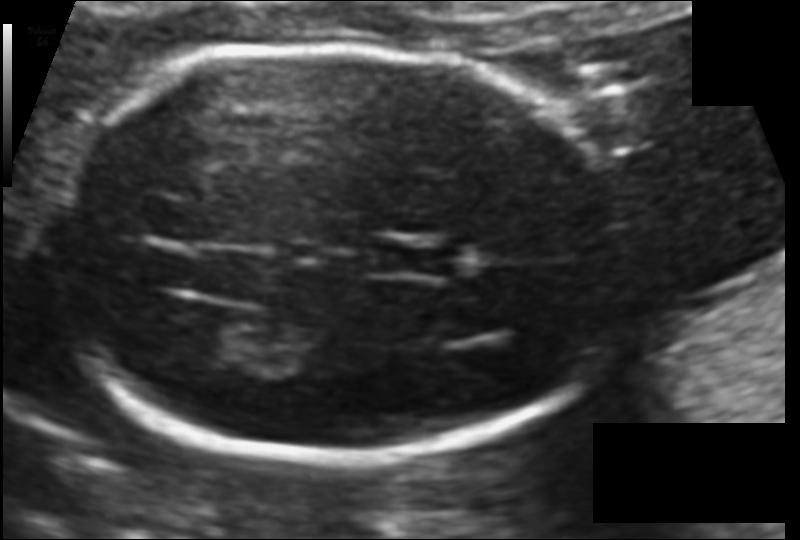
Measure the fetal head circumference shown in this ultrasound image. Image width: 78.8 mm.

Head circumference: 160.4 mm.